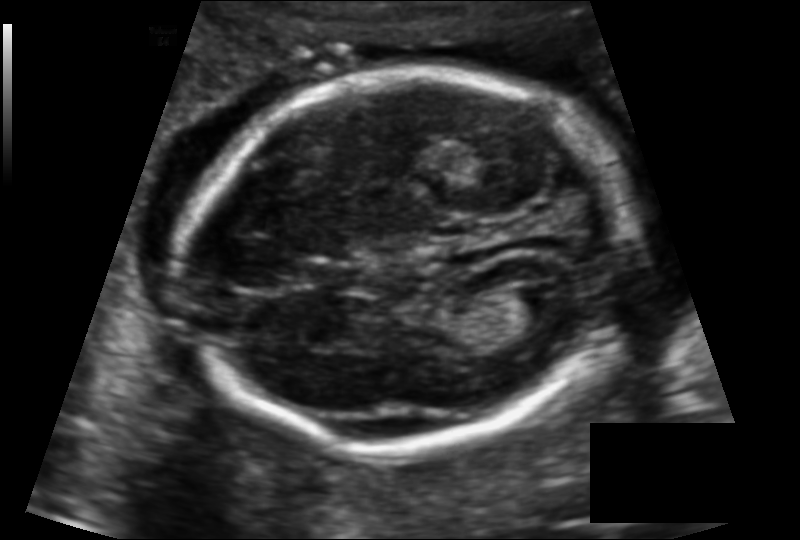
Fetal head ultrasound. Image width: 99.3 mm. Locate the fetal head.

Head: [178,74,634,453]